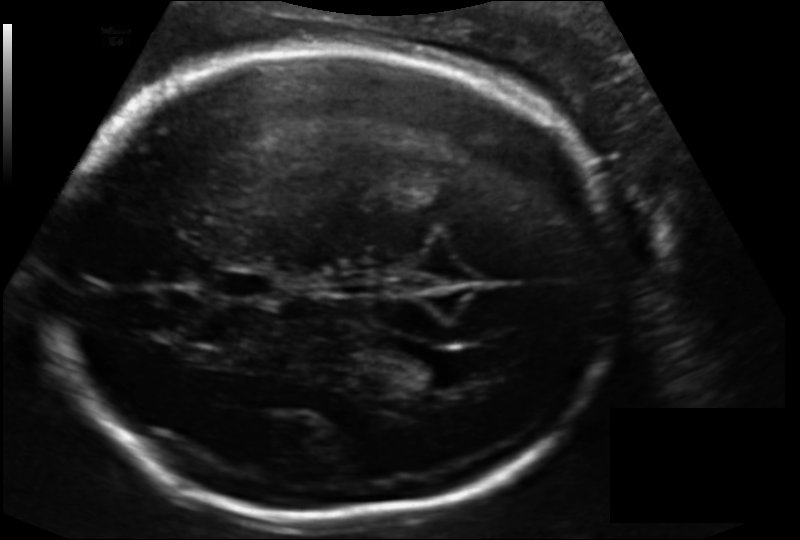
Fetal head ultrasound. Image width: 124.7 mm. Locate the fetal head and, if visible, the cavum septum pellucidum (CSP) and lateral ventricle (LV). Give bounding boxes as [x1,y1,x2,y2].

Head: [43,45,614,518]
CSP: [209,264,278,303]
Lateral ventricle: [398,348,474,394]